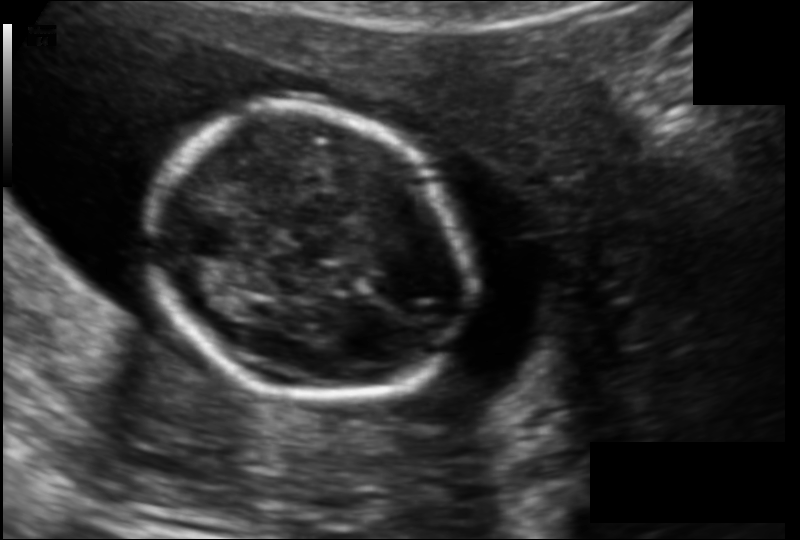
Estimate the fetal head circumference from this 2D ultrasound. Image width: 98.4 mm.

Head circumference: 122.9 mm.